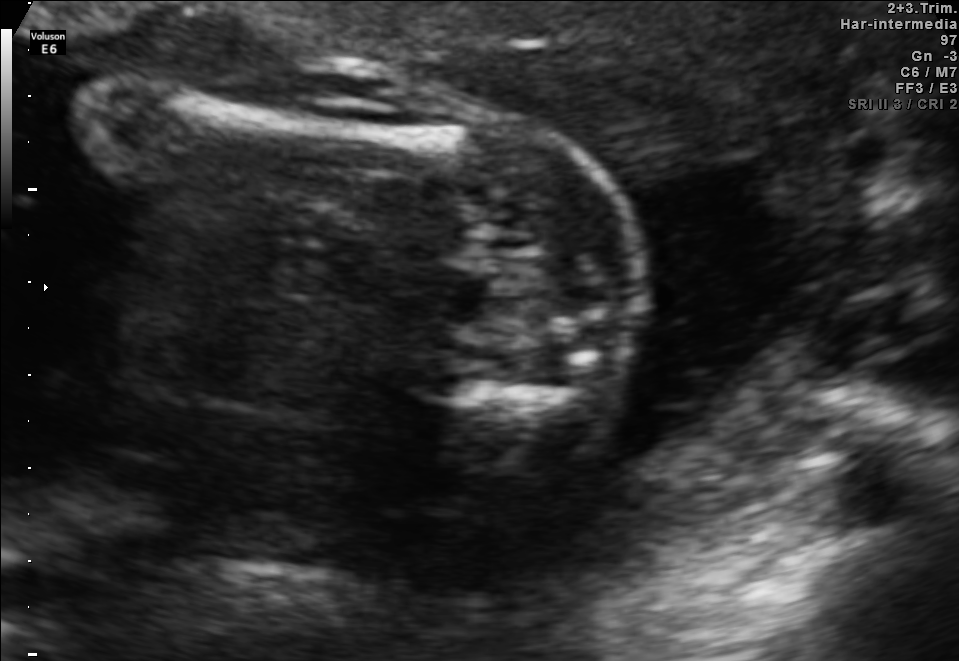
This is a 2D ultrasound frame. Does it show fetal abdomen, fetal brain, fetal femur, fetal thorax, maternal cervix, or other? If it's fetal brain and one of the three standard brain planes (trans-thalamic, trans-cerebellum, trans-ventricular), name which.

Fetal femur